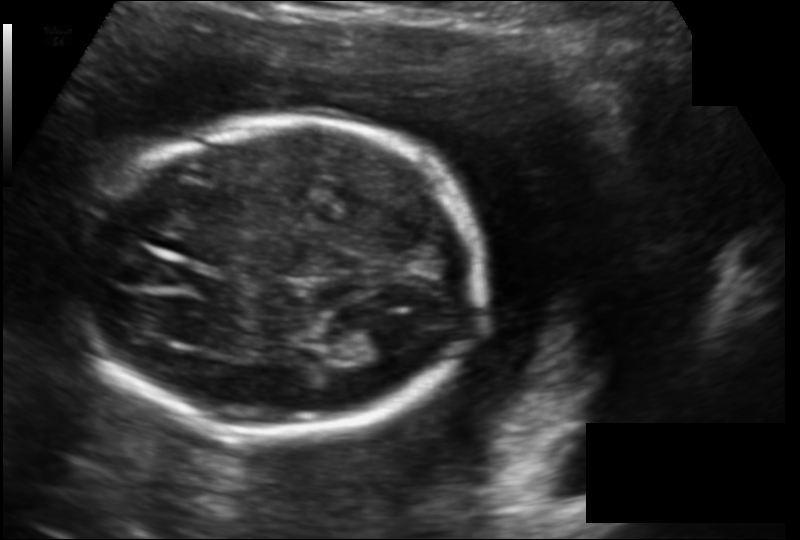
Estimate the fetal head circumference from this 2D ultrasound. Image width: 113.3 mm.

Head circumference: 165.2 mm.